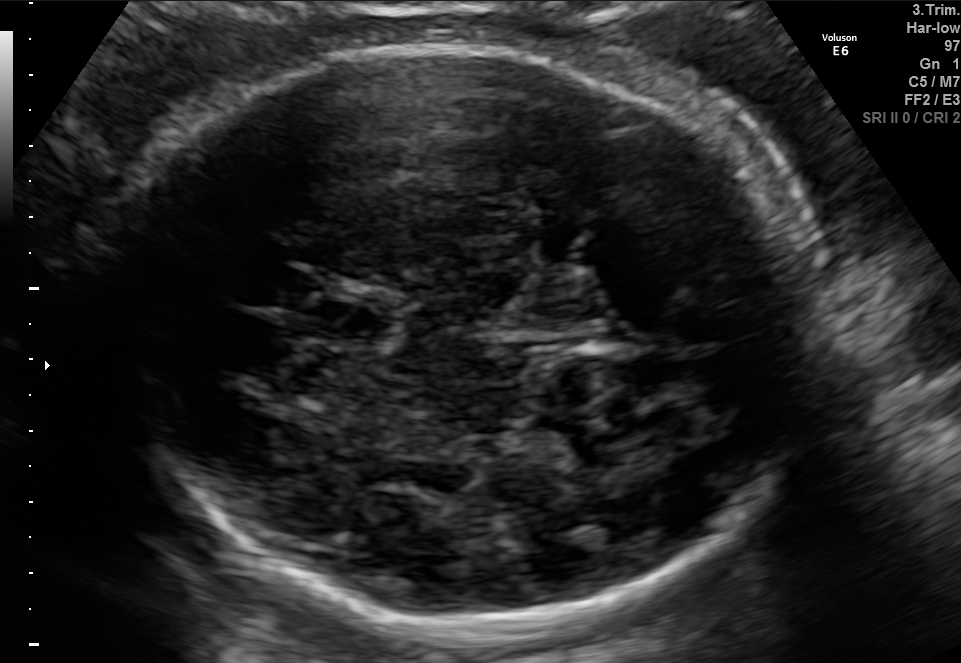
Which standard ultrasound plane is shown: fetal abdomen, fetal brain, fetal femur, fetal thorax, maternal cervix, or other? If it's fetal brain and one of the three standard brain planes (trans-thalamic, trans-cerebellum, trans-ventricular), name which.

Fetal brain (trans-thalamic plane)